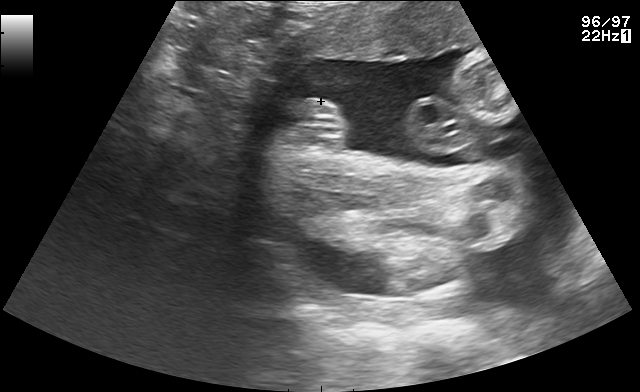
Classify this ultrasound image as one of these — fetal abdomen, fetal brain, fetal femur, fetal thorax, maternal cervix, or other. If it's fetal brain and one of the three standard brain planes (trans-thalamic, trans-cerebellum, trans-ventricular), name which.

Other